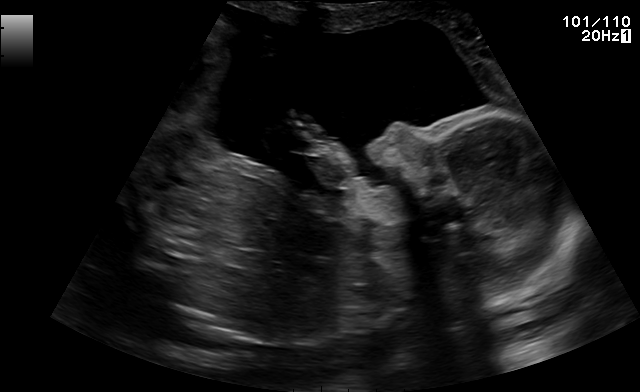
Classify this ultrasound image as one of these — fetal abdomen, fetal brain, fetal femur, fetal thorax, maternal cervix, or other. If it's fetal brain and one of the three standard brain planes (trans-thalamic, trans-cerebellum, trans-ventricular), name which.

Other